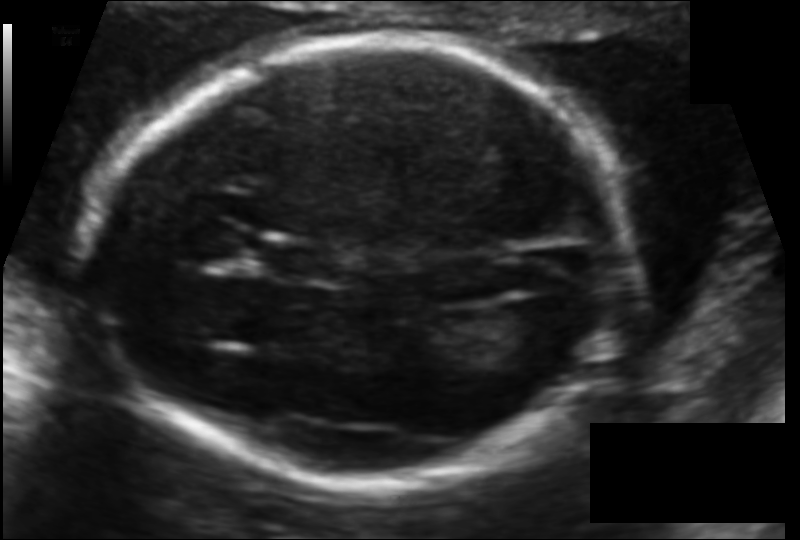
Fetal head ultrasound. Image width: 85.1 mm. Where is the fetal head?

Head bounding box: [89,39,629,484]